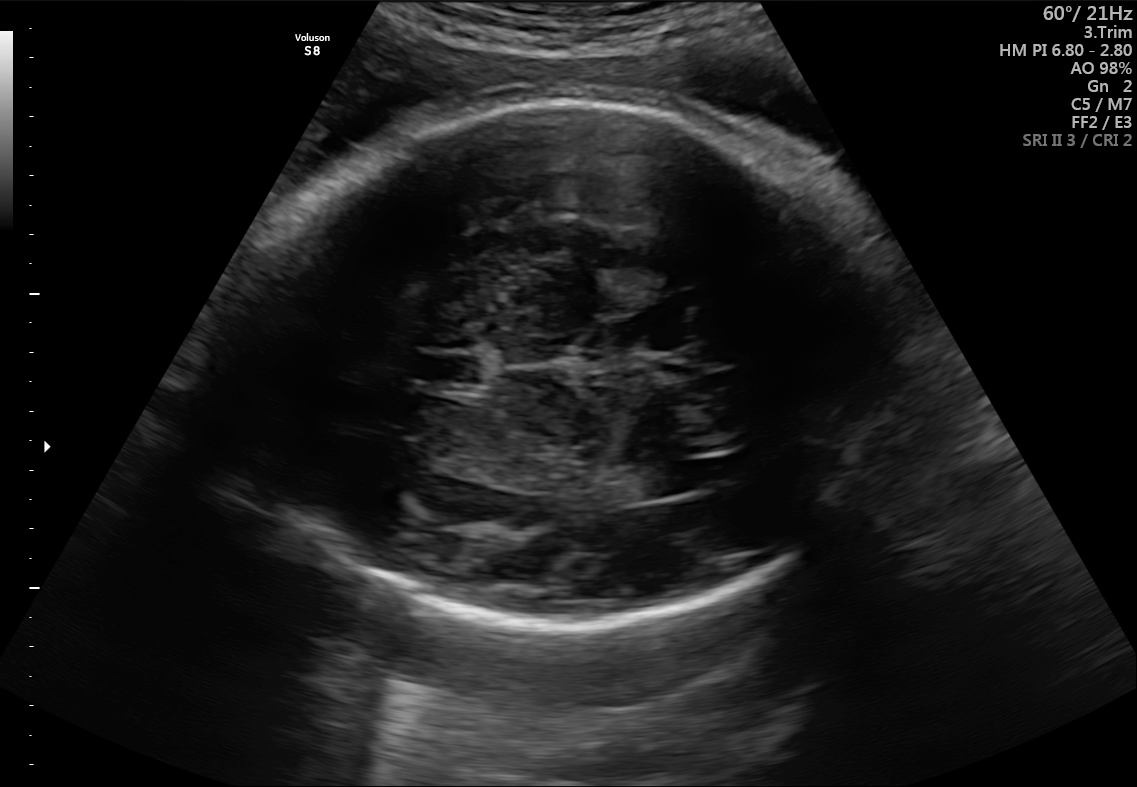
In this fetal brain, trans-ventricular plane, give the bounding box of the lateral ventricle.

[637,457,702,501]